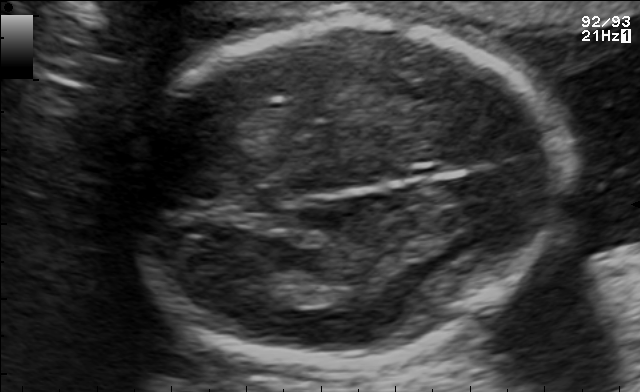
Fetal brain, trans-thalamic plane. Where is the fetal head?

Head bounding box: [123,16,561,368]